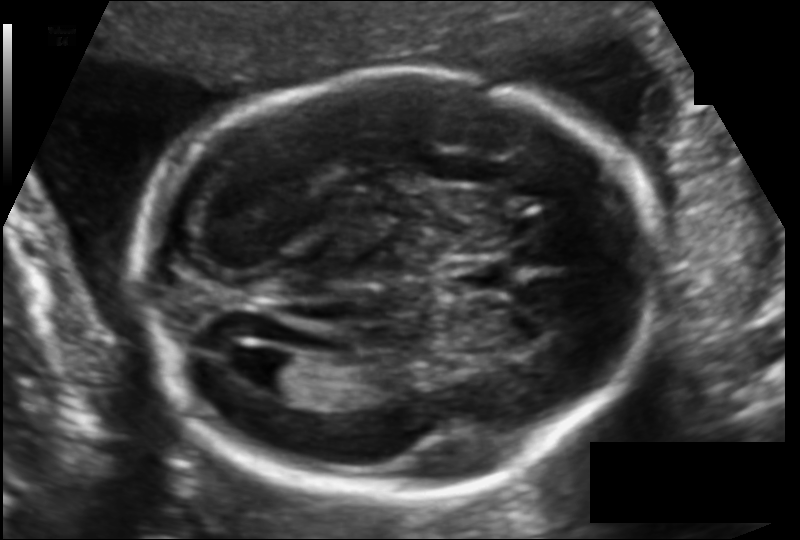
Fetal head ultrasound. Image width: 97.1 mm. Where is the fetal head?

Head bounding box: [138,70,659,491]